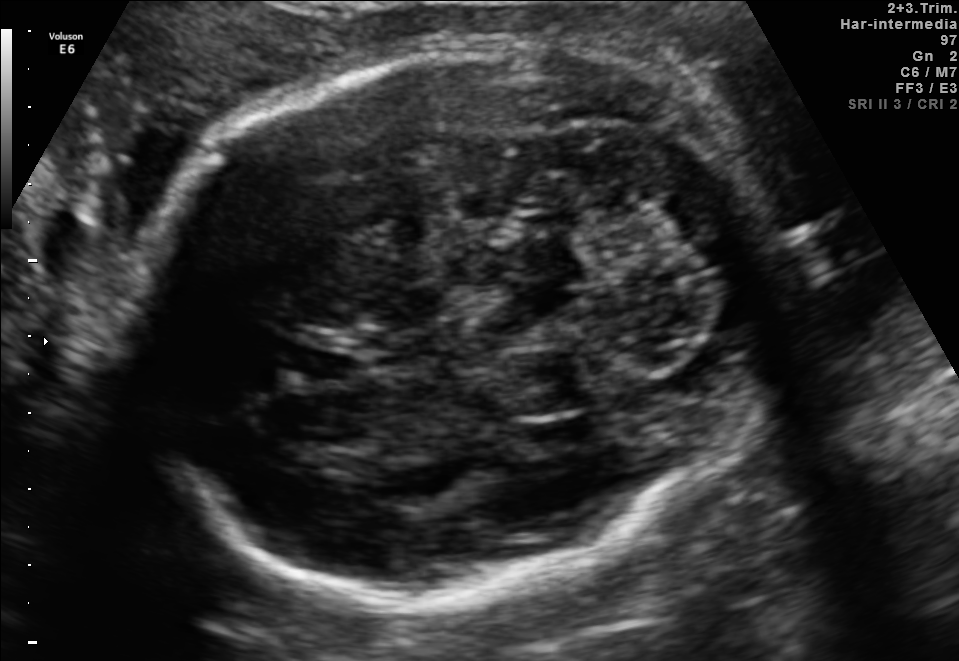
Which standard ultrasound plane is shown: fetal abdomen, fetal brain, fetal femur, fetal thorax, maternal cervix, or other? If it's fetal brain and one of the three standard brain planes (trans-thalamic, trans-cerebellum, trans-ventricular), name which.

Fetal brain (trans-cerebellum plane)